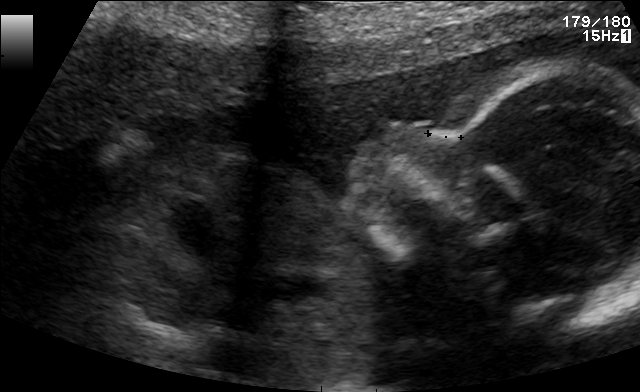
Classify this ultrasound image as one of these — fetal abdomen, fetal brain, fetal femur, fetal thorax, maternal cervix, or other. If it's fetal brain and one of the three standard brain planes (trans-thalamic, trans-cerebellum, trans-ventricular), name which.

Other